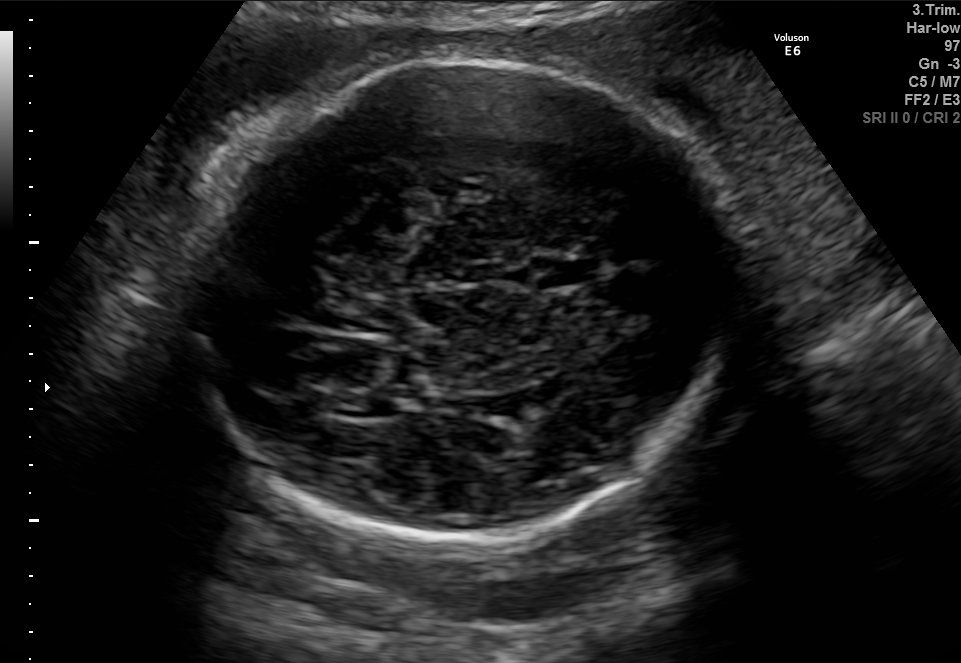
Identify the standard plane in this ultrasound image: fetal abdomen, fetal brain, fetal femur, fetal thorax, maternal cervix, or other. If it's fetal brain and one of the three standard brain planes (trans-thalamic, trans-cerebellum, trans-ventricular), name which.

Fetal brain (trans-thalamic plane)